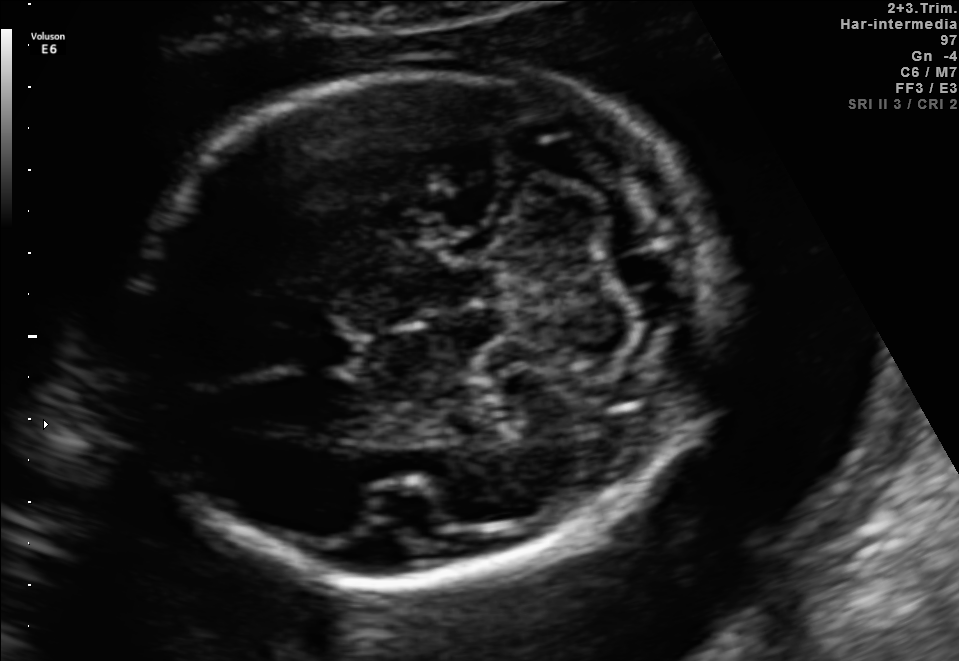
Fetal brain, trans-cerebellum plane. Give [x1,y1,x2,y2] bounding boxes for each visible structure among: fetal head, CSP, LV.

Head: [128,66,717,583]
CSP: [288,329,358,374]